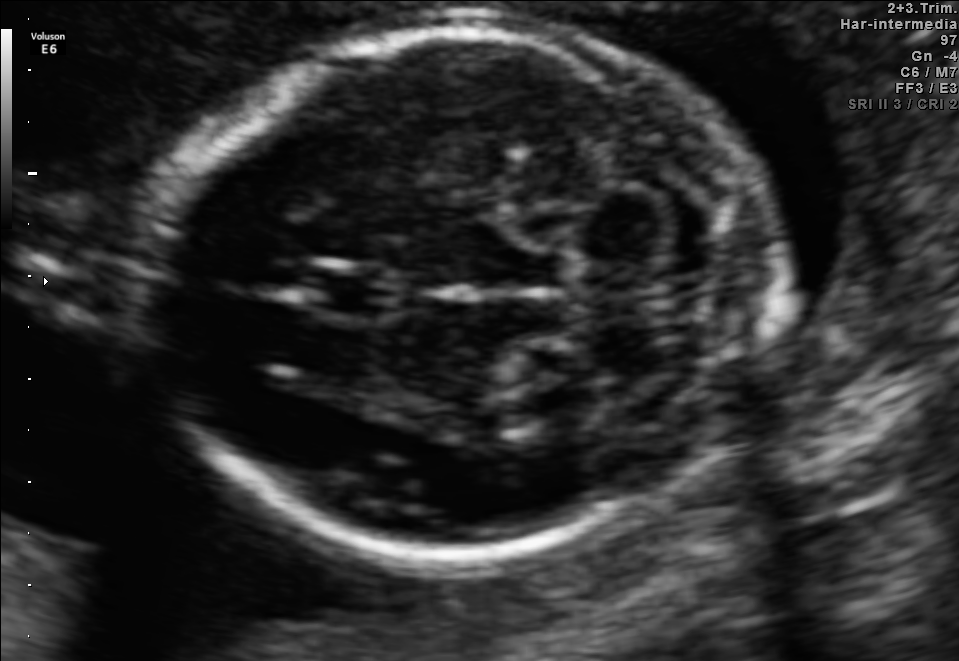
In this fetal brain, trans-cerebellum plane, give the bounding box of the fetal head.

[145,28,782,551]